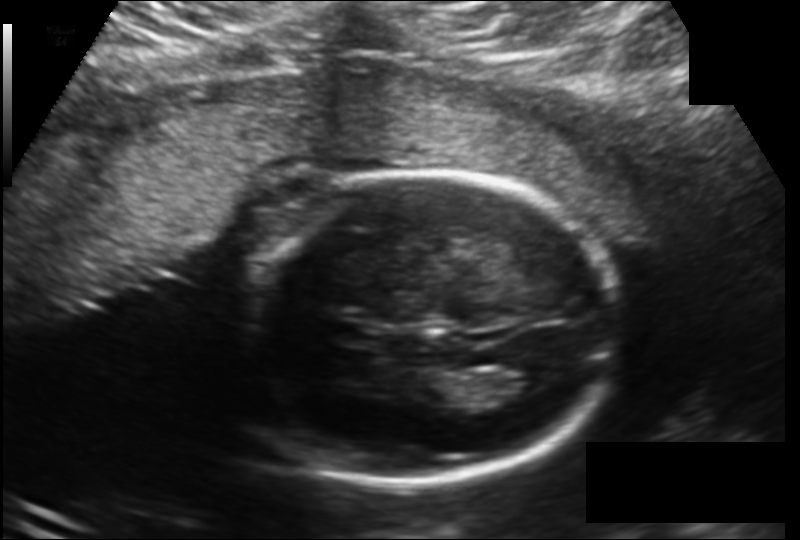
What is the fetal head circumference? Image width is 132.4 mm.

181.6 mm